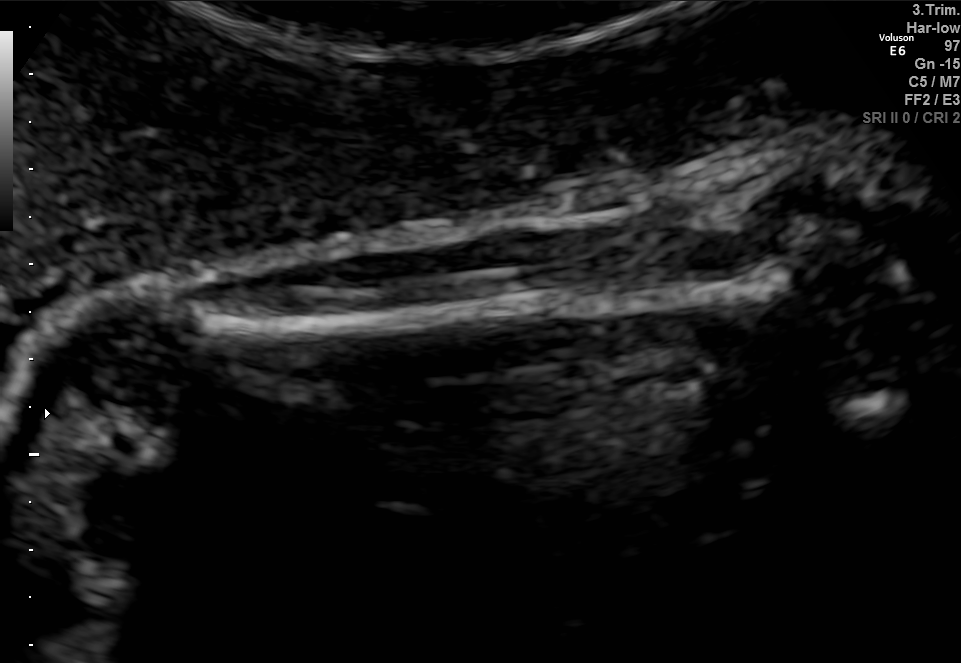
This is a 2D ultrasound frame. Does it show fetal abdomen, fetal brain, fetal femur, fetal thorax, maternal cervix, or other? If it's fetal brain and one of the three standard brain planes (trans-thalamic, trans-cerebellum, trans-ventricular), name which.

Fetal femur